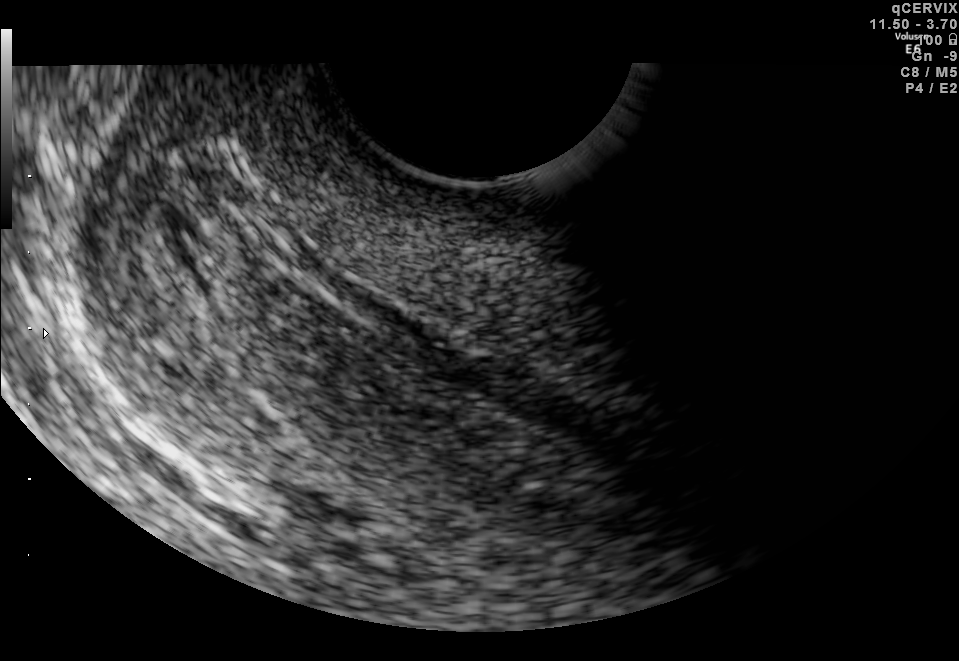
Which standard ultrasound plane is shown: fetal abdomen, fetal brain, fetal femur, fetal thorax, maternal cervix, or other? If it's fetal brain and one of the three standard brain planes (trans-thalamic, trans-cerebellum, trans-ventricular), name which.

Maternal cervix